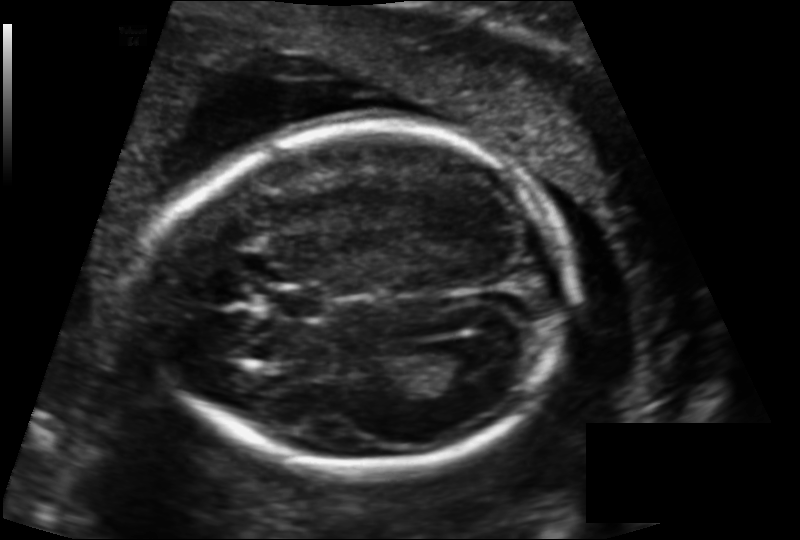
Fetal head ultrasound. Image width: 109.5 mm. Locate the fetal head.

Head: [152,118,568,474]